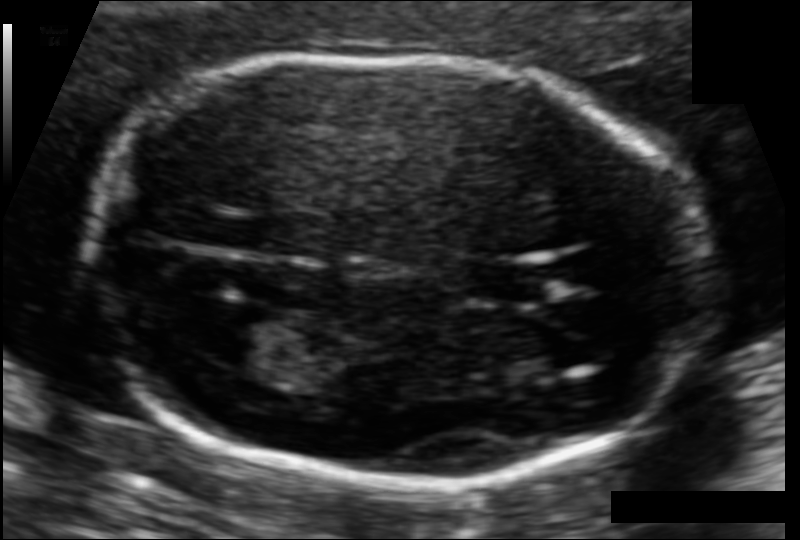
From this fetal ultrasound, estimate the head circumference (image width 73.9 mm).

Head circumference: 158.5 mm.